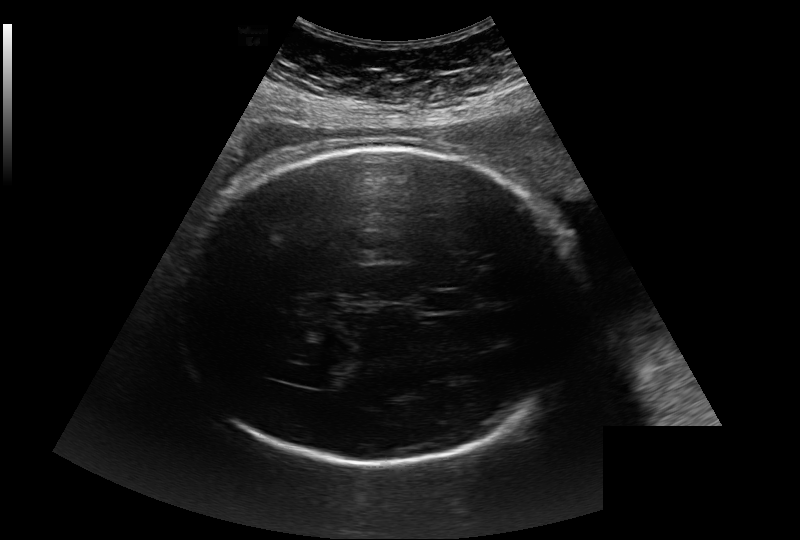
From this fetal ultrasound, estimate the head circumference (image width 227.4 mm).

Head circumference: 324.0 mm.